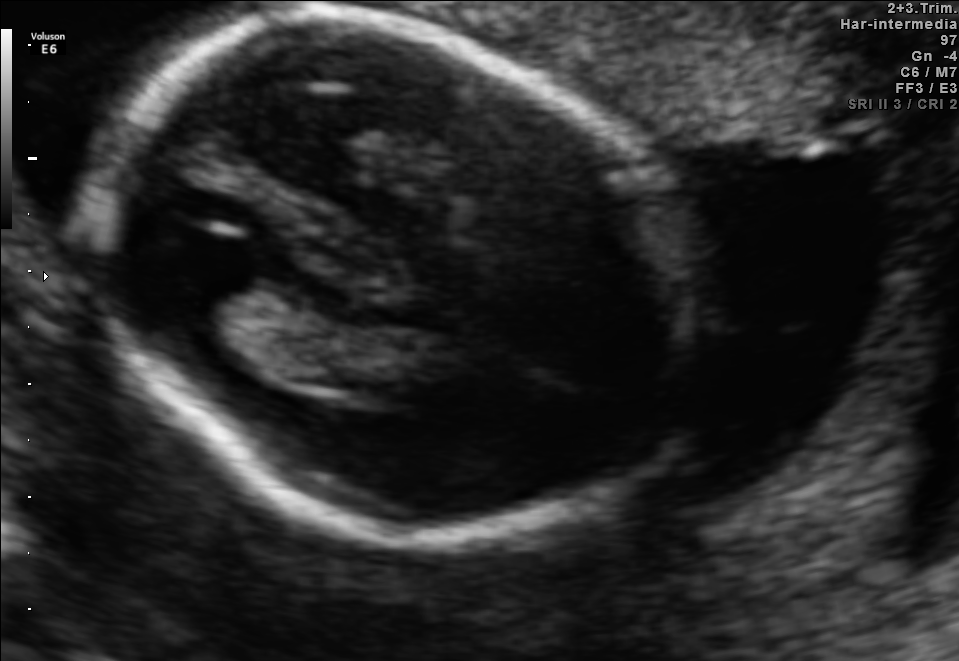
Fetal brain, trans-thalamic plane. Locate the fetal head.

Head: [87,26,704,541]